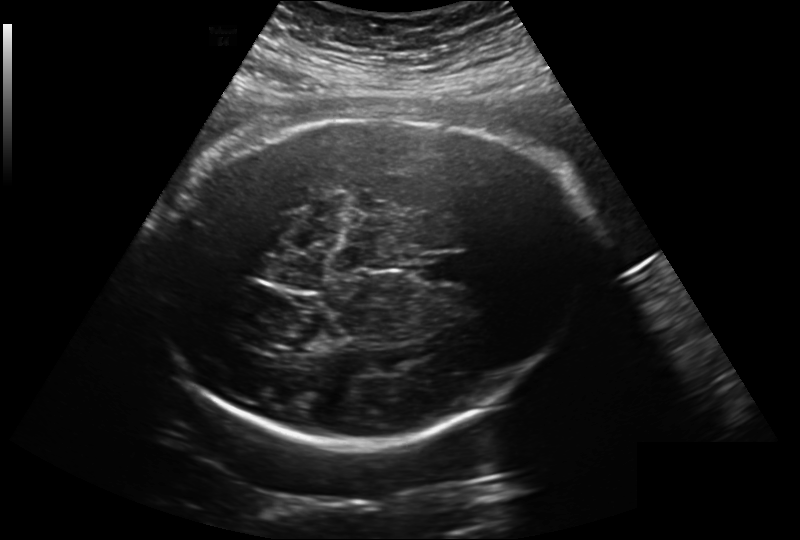
Fetal head ultrasound. Image width: 208.0 mm. Where is the fetal head?

Head bounding box: [148,115,588,441]